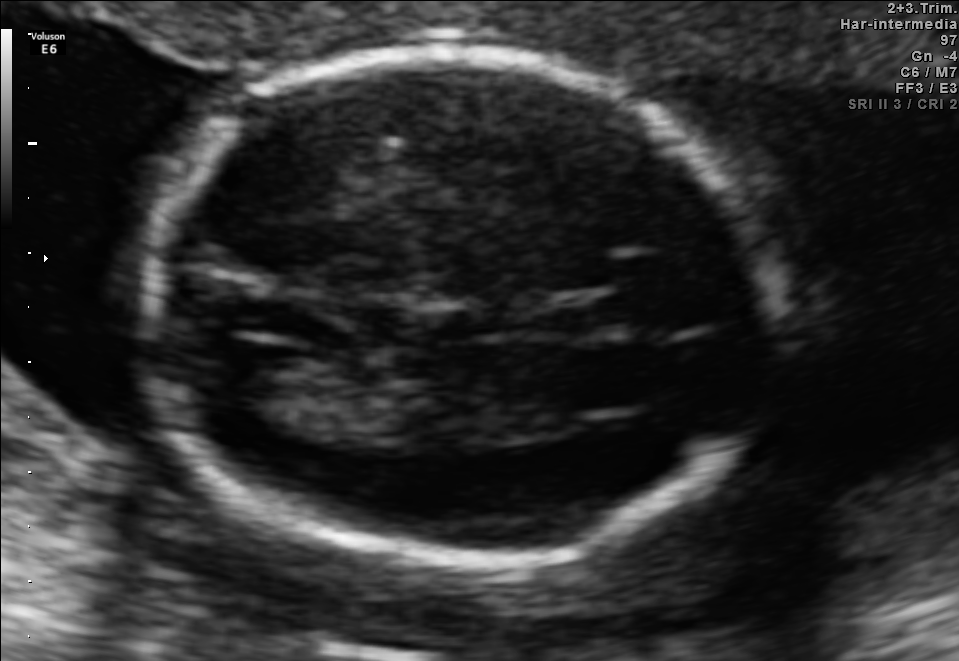
Fetal brain, trans-ventricular plane. Where is the fetal head?

Head bounding box: [124,44,797,579]